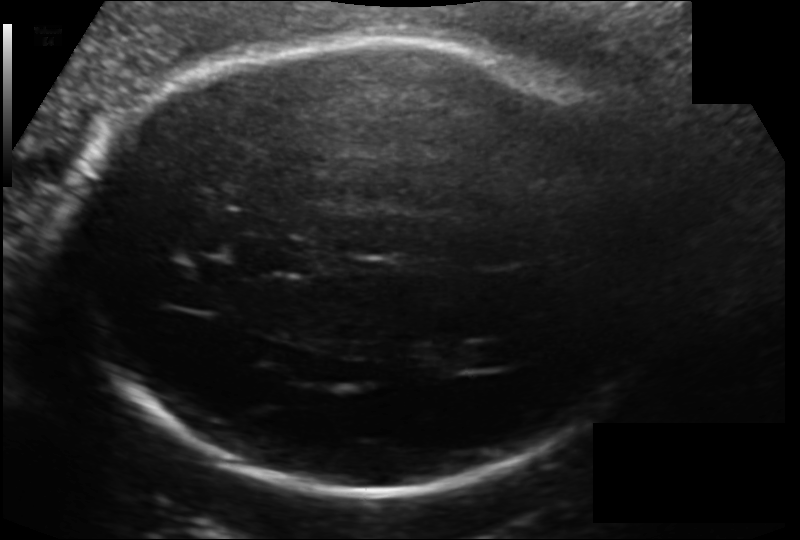
Fetal head ultrasound. Image width: 123.2 mm. Where is the cavum septum pellucidum?

CSP bounding box: [255,233,320,279]